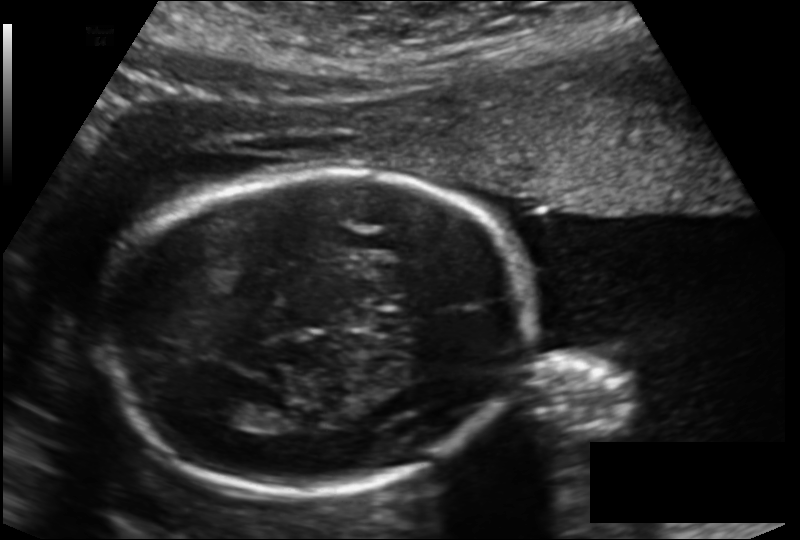
Fetal head ultrasound. Image width: 123.8 mm. Give [x1,y1,x2,y2] bounding boxes for each visible structure among: fetal head, CSP, LV.

Head: [108,172,531,494]
Lateral ventricle: [201,394,262,429]